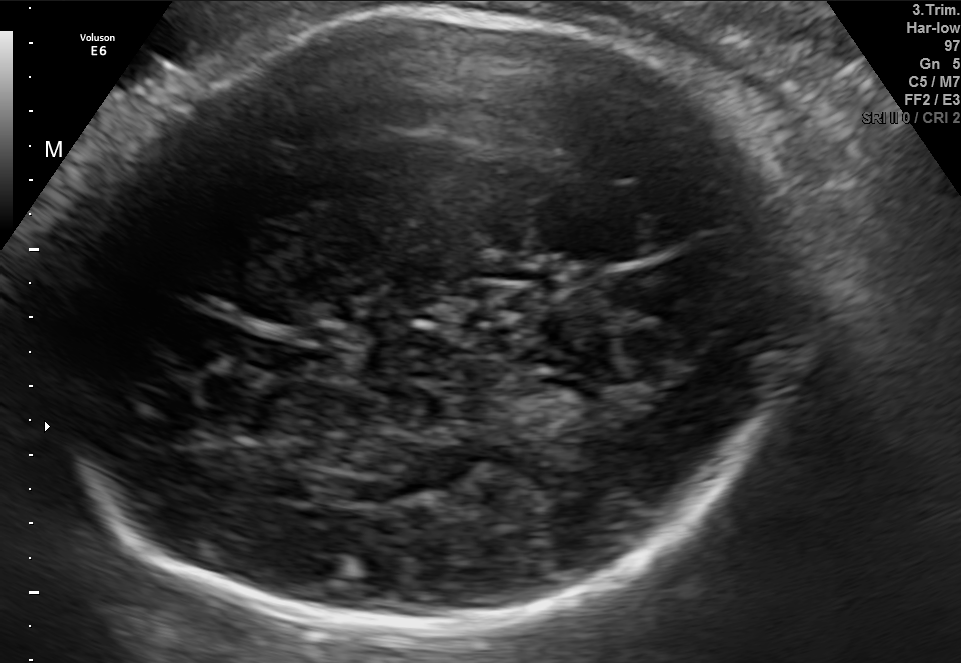
Fetal brain, trans-thalamic plane. Locate the fetal head and, if visible, the cavum septum pellucidum (CSP) and lateral ventricle (LV). Give bounding boxes as [x1,y1,x2,y2].

Head: [42,13,789,636]